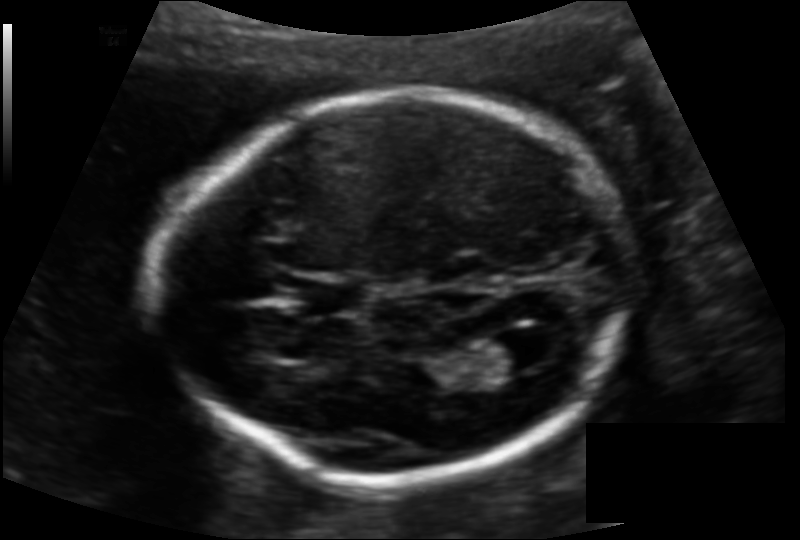
Fetal head ultrasound. Image width: 102.7 mm. Give [x1,y1,x2,y2] bounding boxes for each visible structure among: fetal head, CSP, LV.

Head: [163,95,631,480]
CSP: [303,278,367,314]
Lateral ventricle: [471,327,546,383]